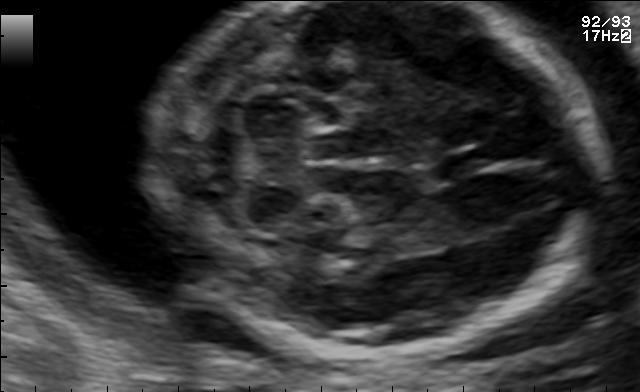
Fetal brain, trans-cerebellum plane. Locate the fetal head and, if visible, the cavum septum pellucidum (CSP) and lateral ventricle (LV). Give bounding boxes as [x1,y1,x2,y2].

Head: [153,2,601,355]